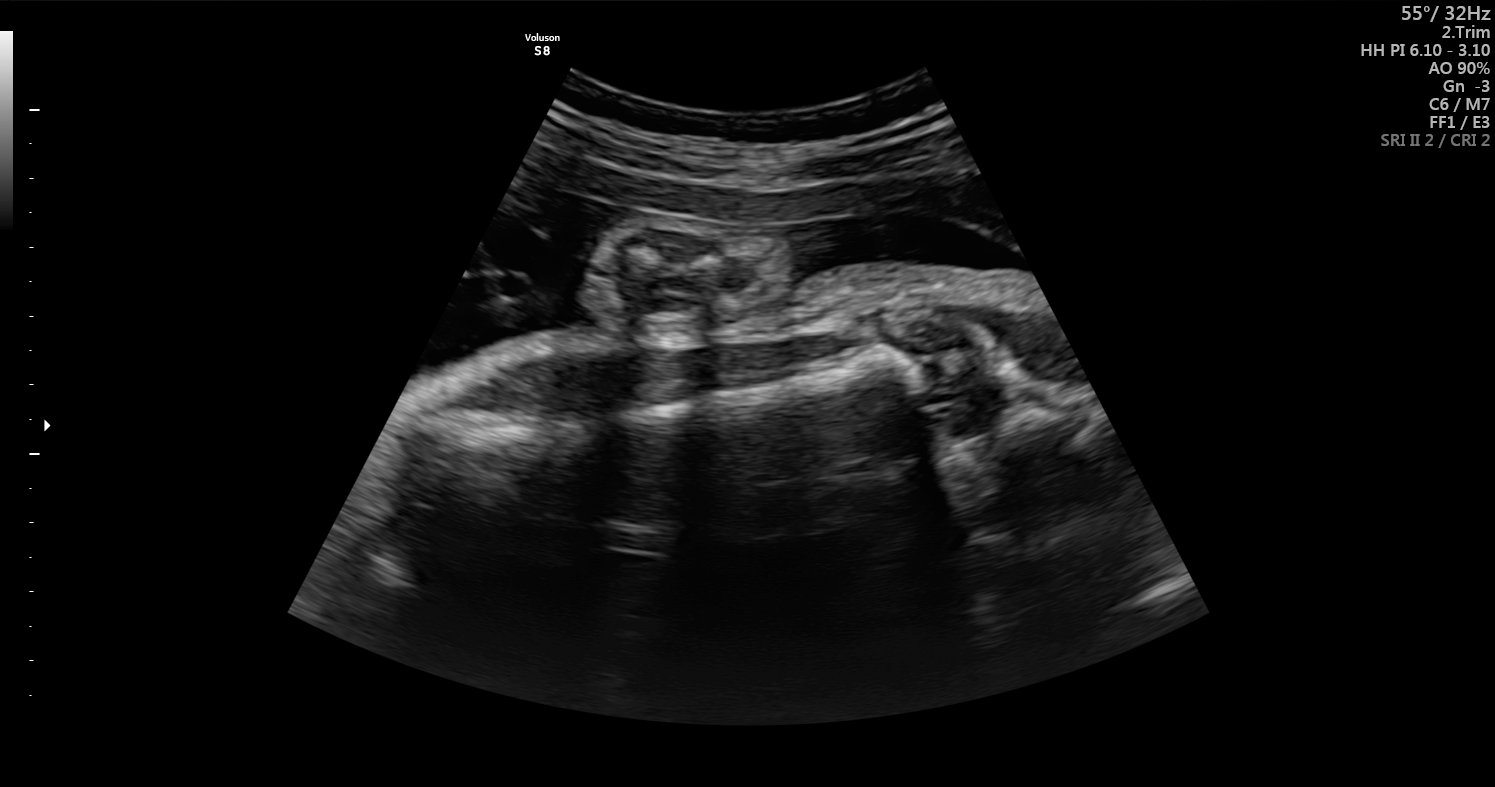
Classify this ultrasound image as one of these — fetal abdomen, fetal brain, fetal femur, fetal thorax, maternal cervix, or other. If it's fetal brain and one of the three standard brain planes (trans-thalamic, trans-cerebellum, trans-ventricular), name which.

Fetal femur